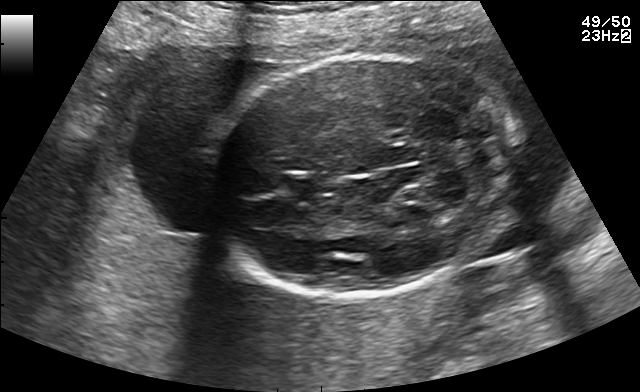
Fetal brain, trans-cerebellum plane. Locate the cavum septum pellucidum.

CSP: [286,172,336,197]